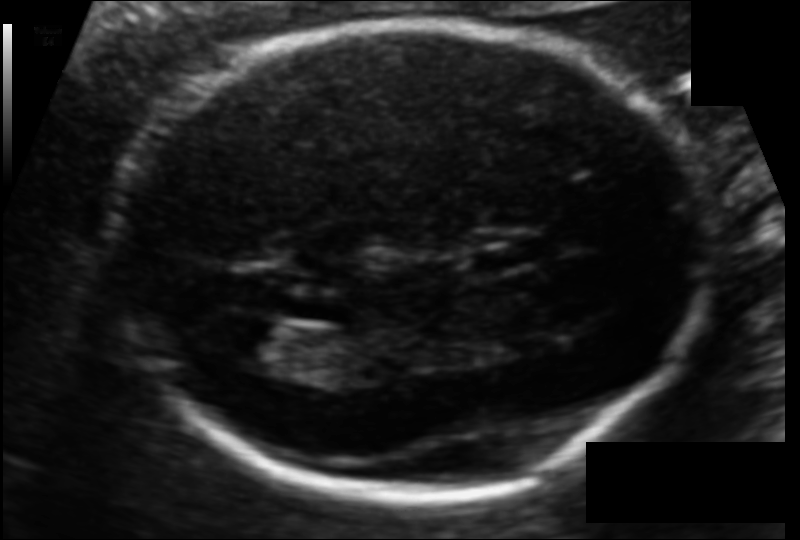
Fetal head ultrasound. Image width: 85.1 mm. Where is the lateral ventricle?

Lateral ventricle bounding box: [210,312,305,379]